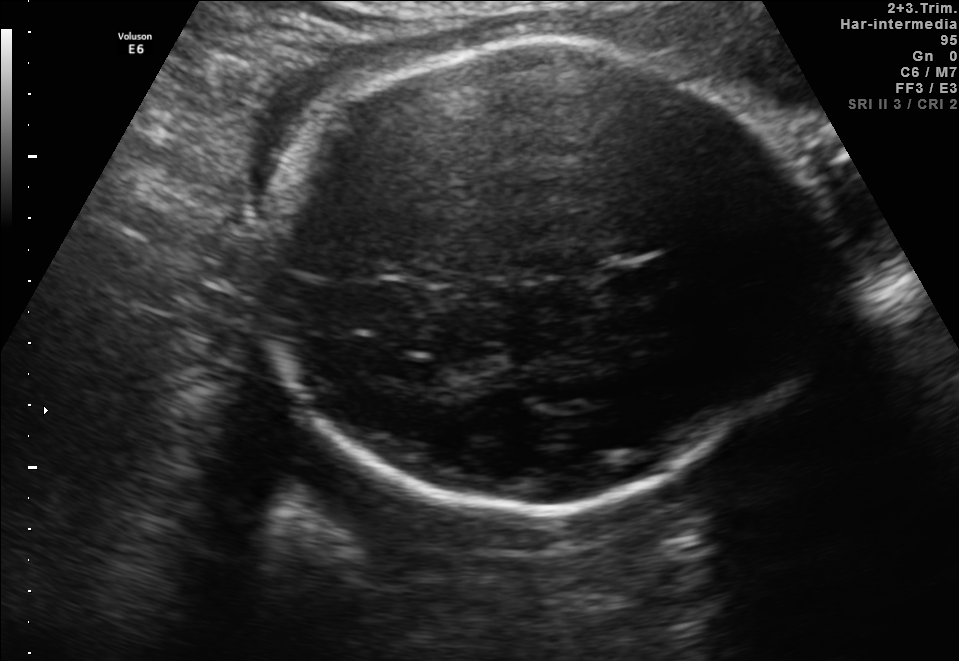
In this fetal brain, trans-thalamic plane, give the bounding box of the fetal head.

[247,39,820,514]